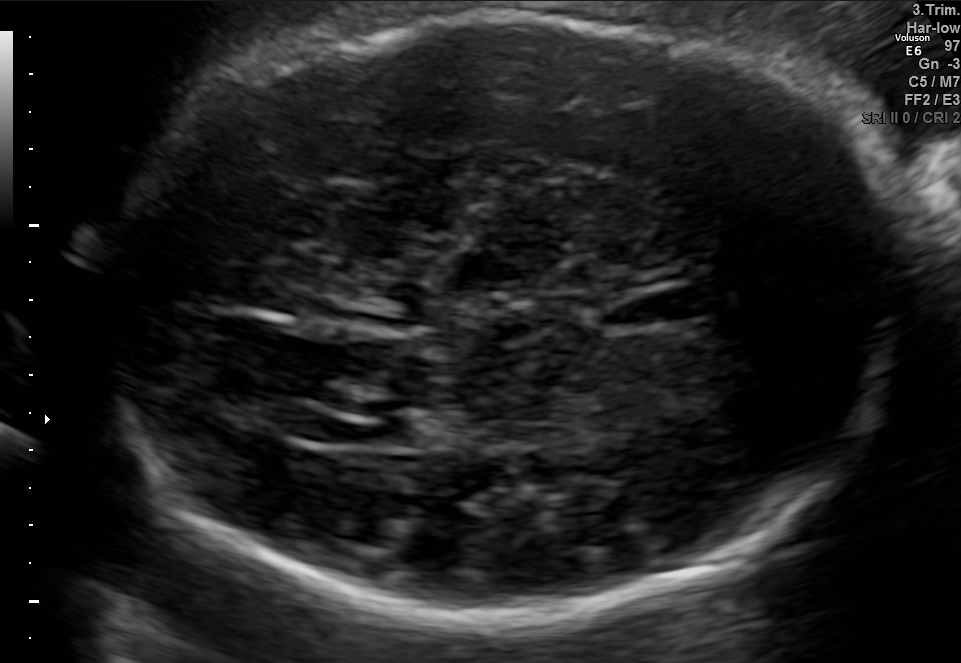
Fetal brain, trans-ventricular plane. Locate the fetal head and, if visible, the cavum septum pellucidum (CSP) and lateral ventricle (LV). Give bounding boxes as [x1,y1,x2,y2].

Head: [90,11,917,630]